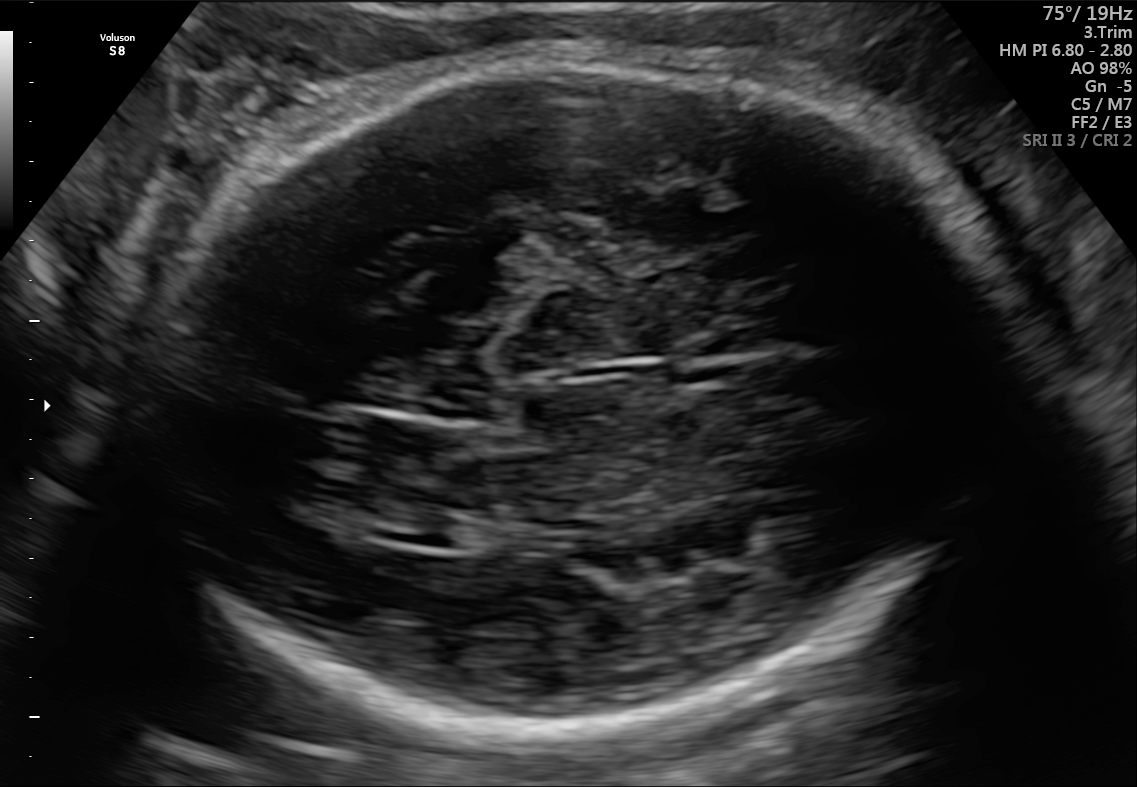
Fetal brain, trans-thalamic plane. Locate the fetal head and, if visible, the cavum septum pellucidum (CSP) and lateral ventricle (LV). Give bounding boxes as [x1,y1,x2,y2].

Head: [142,58,1018,731]
Lateral ventricle: [379,513,458,553]